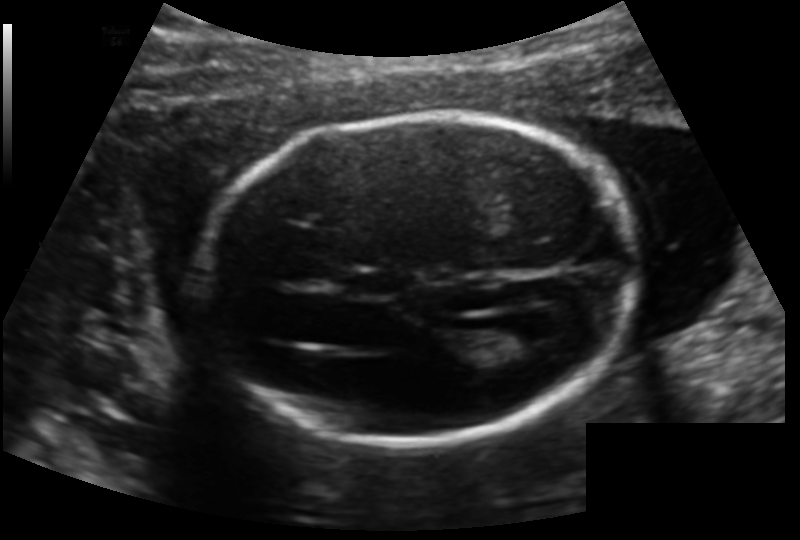
Measure the fetal head circumference shown in this ultrasound image. Image width: 112.1 mm.

Head circumference: 173.1 mm.